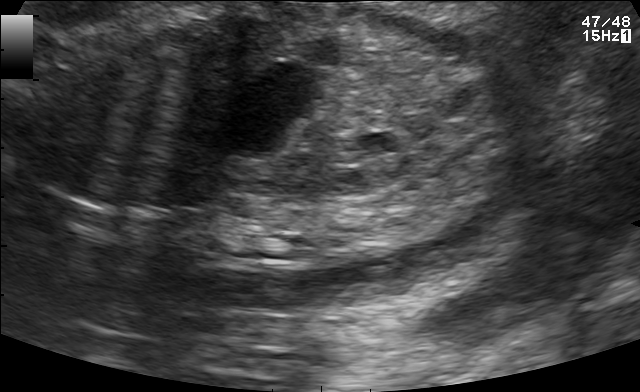
This is a 2D ultrasound frame. Does it show fetal abdomen, fetal brain, fetal femur, fetal thorax, maternal cervix, or other? If it's fetal brain and one of the three standard brain planes (trans-thalamic, trans-cerebellum, trans-ventricular), name which.

Other